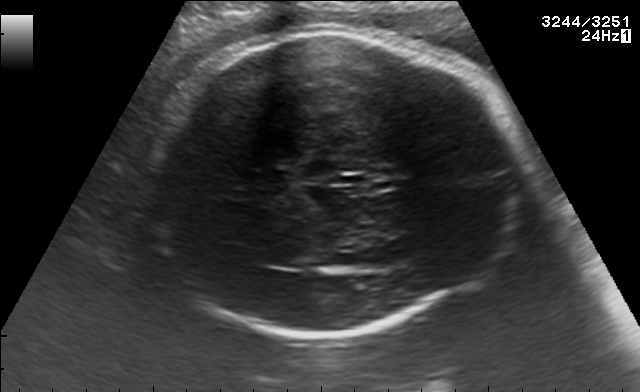
In this fetal brain, trans-thalamic plane, give the bounding box of the fetal head.

[143,34,514,334]